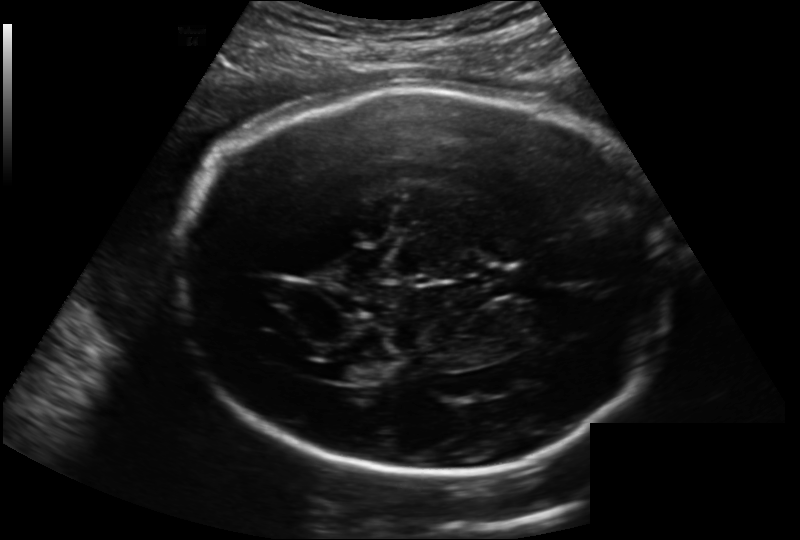
Fetal head ultrasound. Image width: 161.8 mm. Locate the fetal head.

Head: [179,87,668,477]